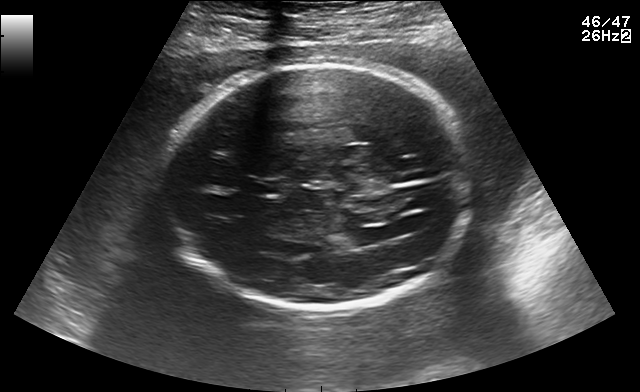
In this fetal brain, trans-ventricular plane, give the bounding box of the cavum septum pellucidum.

[244,177,291,198]